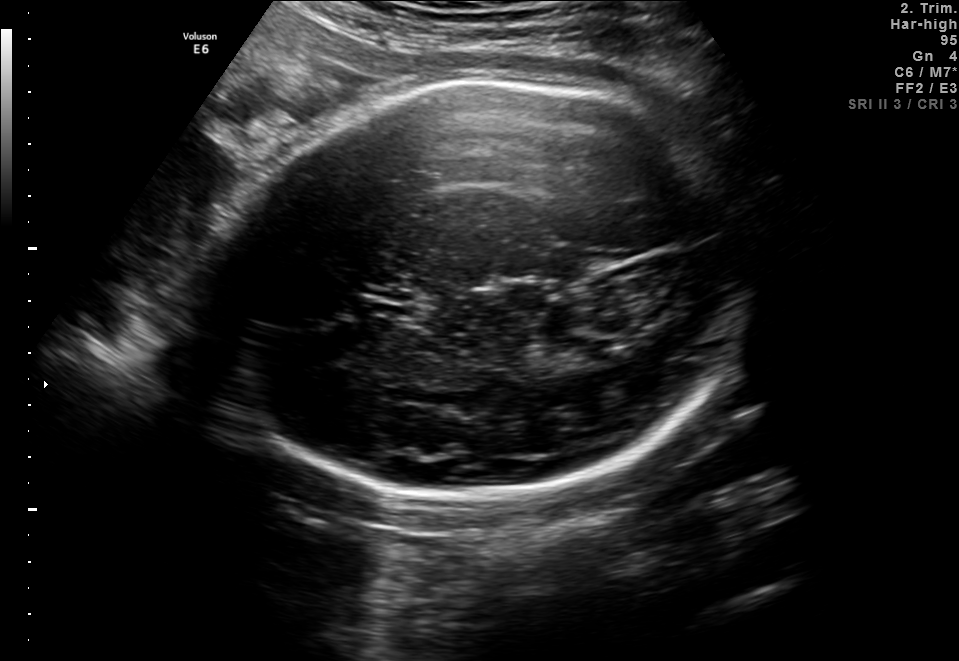
Fetal brain, trans-thalamic plane. Where is the fetal head?

Head bounding box: [204,76,753,489]